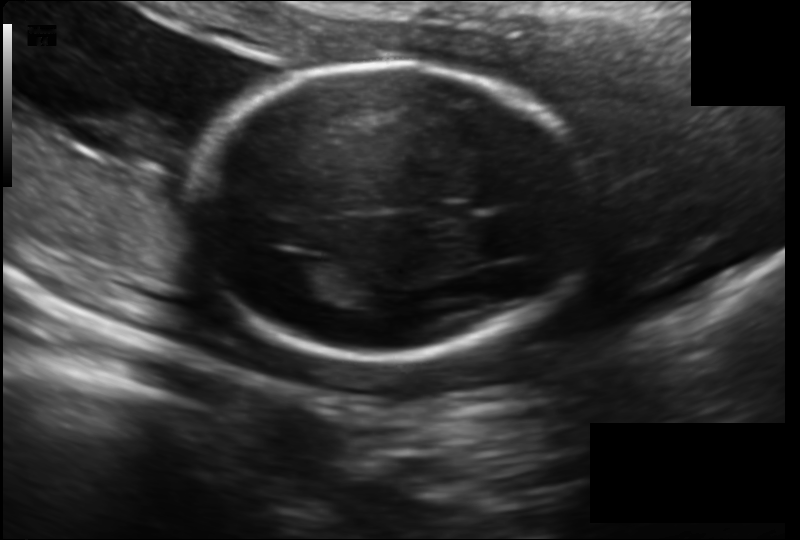
Fetal head ultrasound. Image width: 126.8 mm. Where is the fetal head?

Head bounding box: [190,63,586,358]